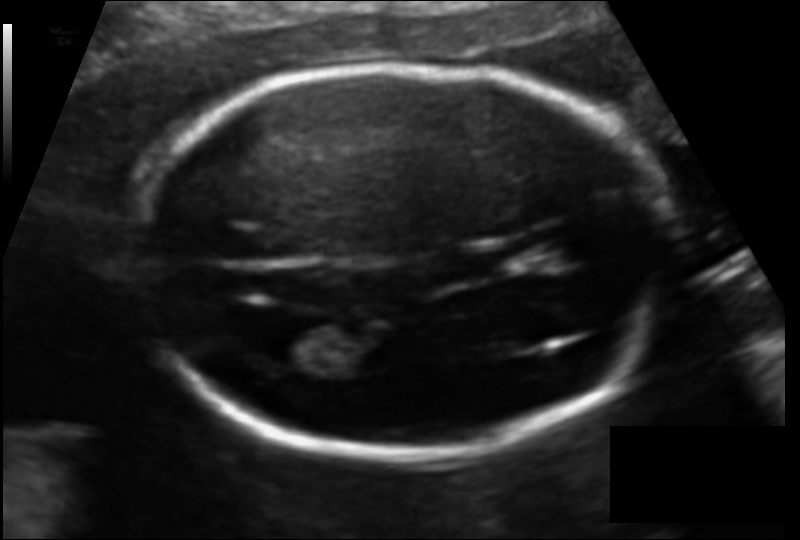
In this fetal head ultrasound, give the bounding box of the lateral ventricle. Image width: 87.6 mm.

[257,324,336,365]